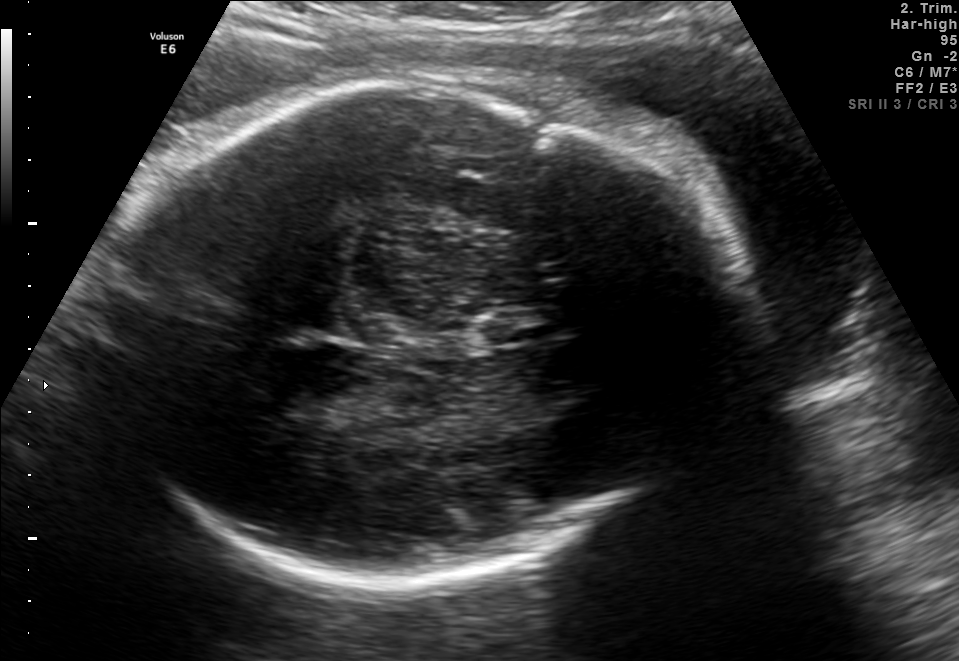
In this fetal brain, trans-thalamic plane, give the bounding box of the fetal head.

[82,83,739,580]